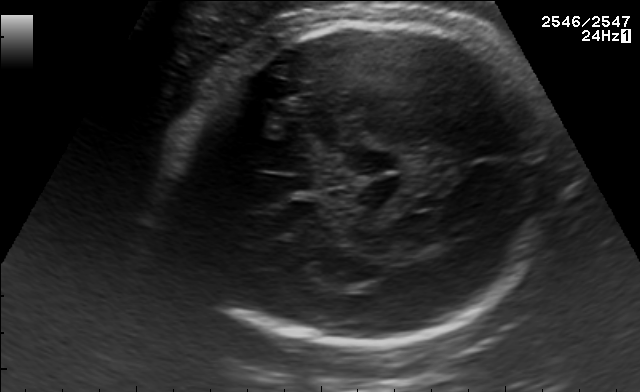
Fetal brain, trans-thalamic plane. Give [x1,y1,x2,y2] bounding boxes for each visible structure among: fetal head, CSP, LV.

Head: [178,14,554,346]